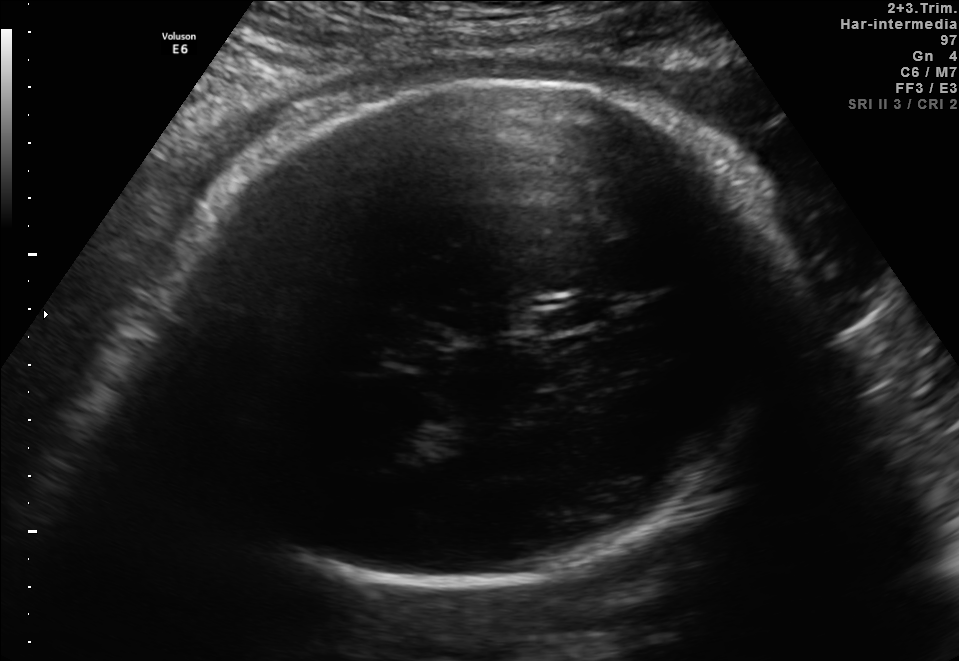
In this fetal brain, trans-thalamic plane, give the bounding box of the fetal head.

[162,80,797,583]